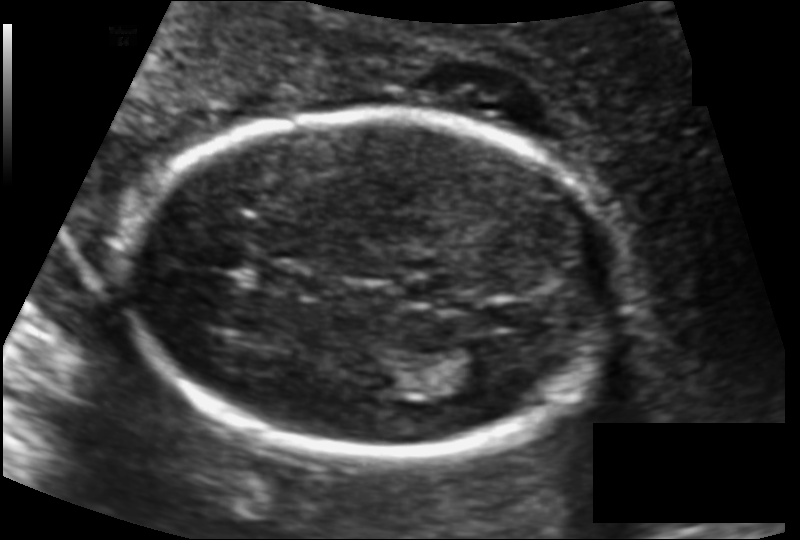
In this fetal head ultrasound, give bounding boxes for the head outline, cavum septum pellucidum (CSP), and lateral ventricle (LV), where visible. Image width: 93.7 mm.

Head: [130,110,613,456]
CSP: [251,259,319,303]
Lateral ventricle: [437,339,510,393]